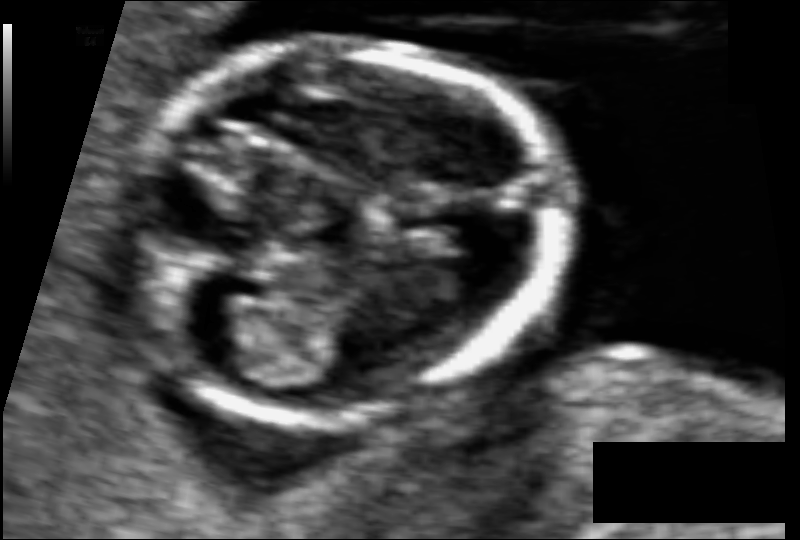
Fetal head ultrasound. Image width: 47.6 mm. Give [x1,y1,x2,y2] bounding boxes for each visible structure among: fetal head, CSP, LV.

Head: [118,44,551,421]